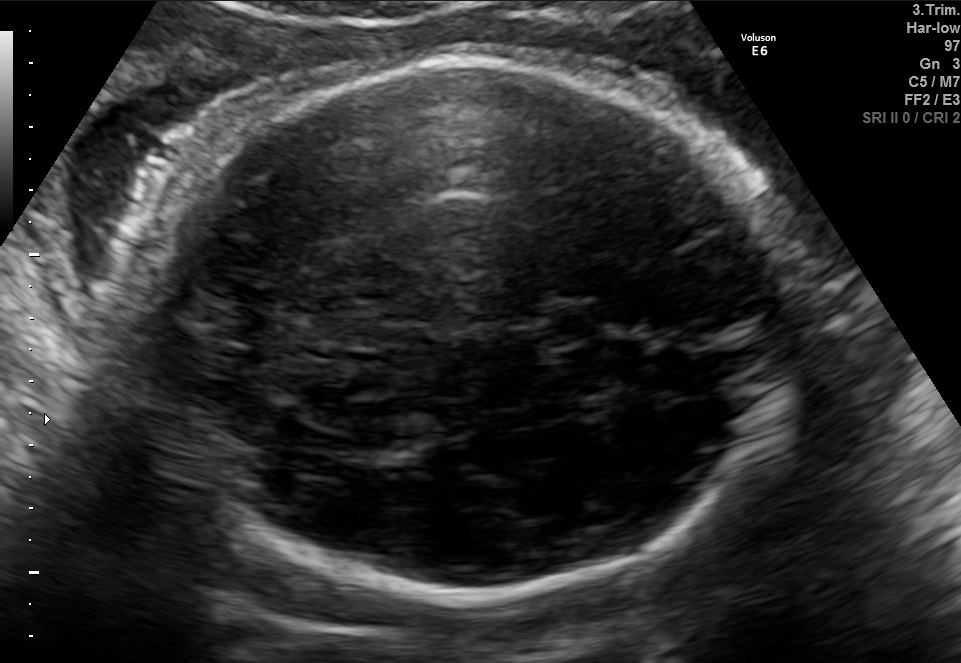
Fetal brain, trans-thalamic plane. Locate the fetal head.

Head: [130,63,797,598]